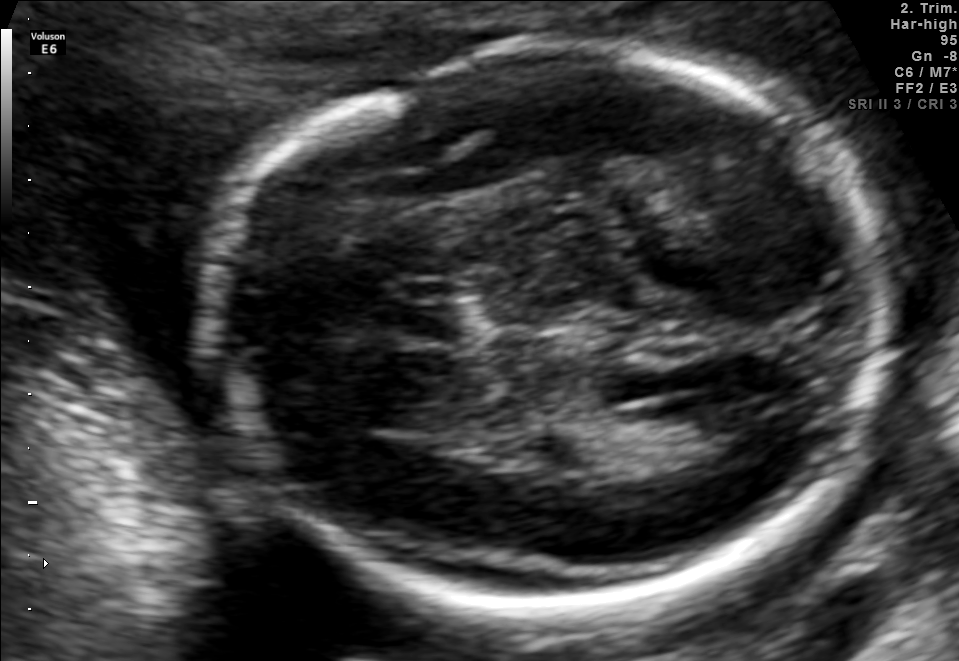
In this fetal brain, trans-ventricular plane, give the bounding box of the lateral ventricle.

[669,375,789,473]